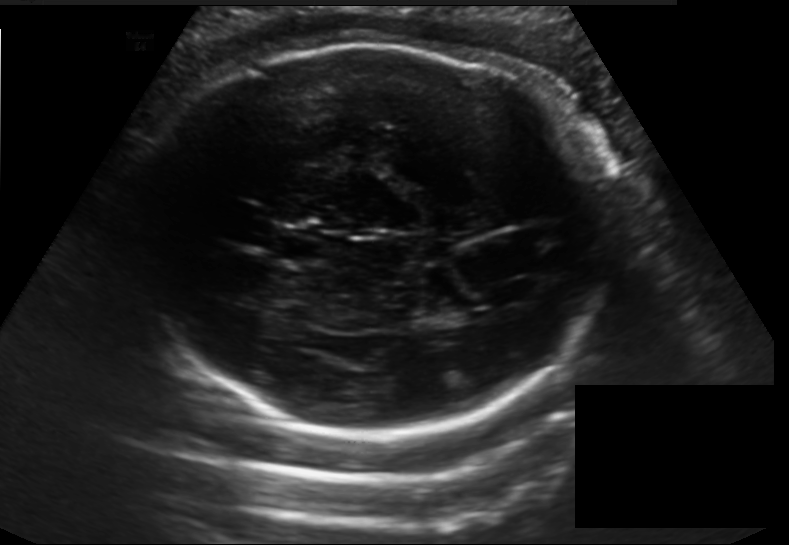
In this fetal head ultrasound, give the bounding box of the cavum septum pellucidum. Image width: 156.6 mm.

[267,229,331,269]